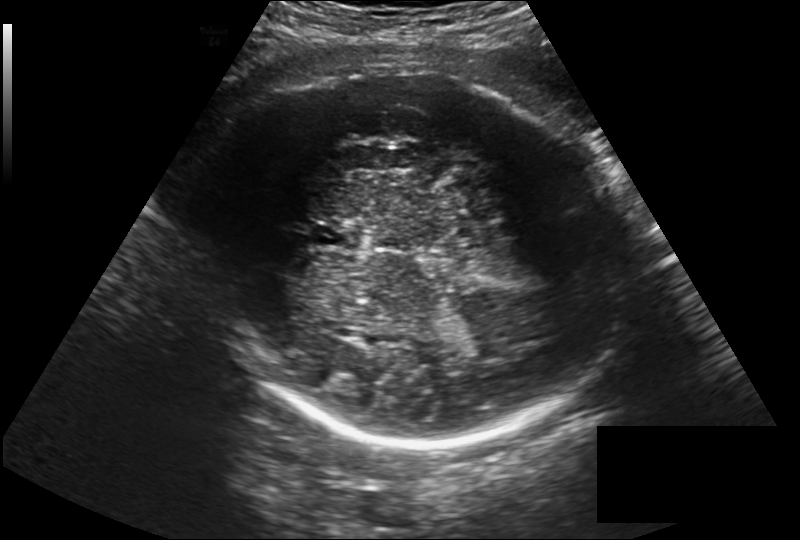
In this fetal head ultrasound, give the bounding box of the fetal head. Image width: 205.7 mm.

[210,74,626,446]